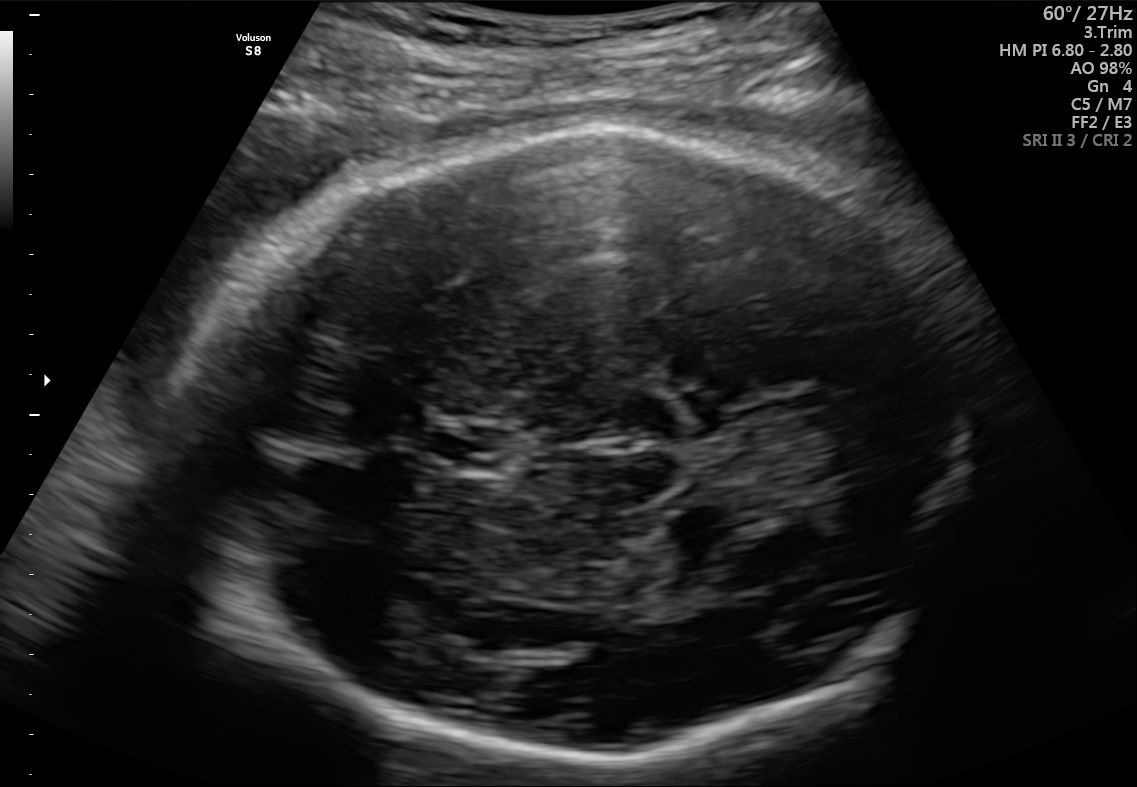
Fetal brain, trans-thalamic plane. Locate the fetal head and, if visible, the cavum septum pellucidum (CSP) and lateral ventricle (LV). Give bounding boxes as [x1,y1,x2,y2].

Head: [192,126,971,768]
CSP: [425,422,511,474]